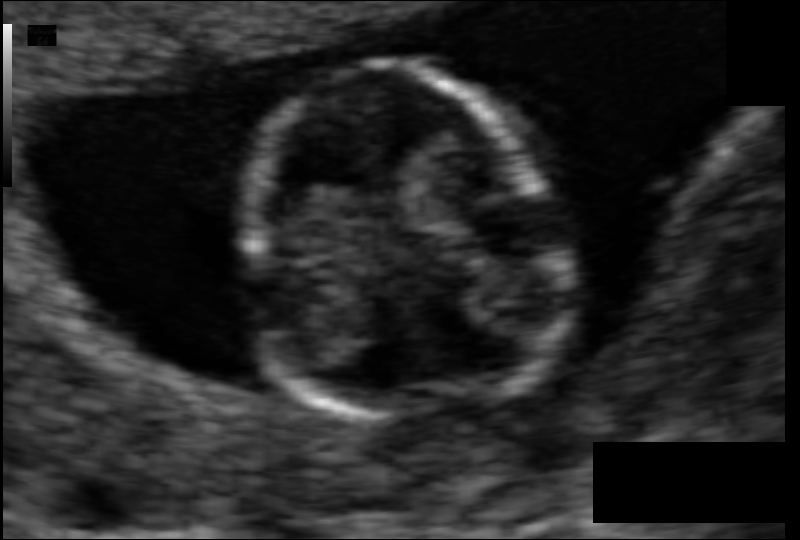
Fetal head ultrasound. Image width: 49.5 mm. Locate the fetal head and, if visible, the cavum septum pellucidum (CSP) and lateral ventricle (LV). Give bounding boxes as [x1,y1,x2,y2].

Head: [240,65,561,416]